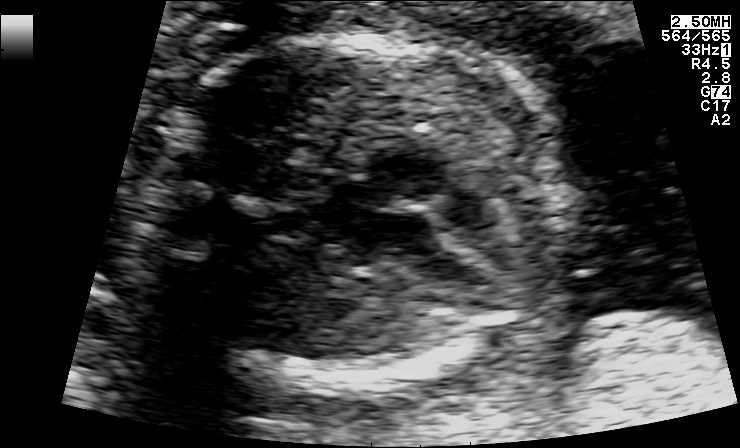
Classify this ultrasound image as one of these — fetal abdomen, fetal brain, fetal femur, fetal thorax, maternal cervix, or other. If it's fetal brain and one of the three standard brain planes (trans-thalamic, trans-cerebellum, trans-ventricular), name which.

Fetal thorax